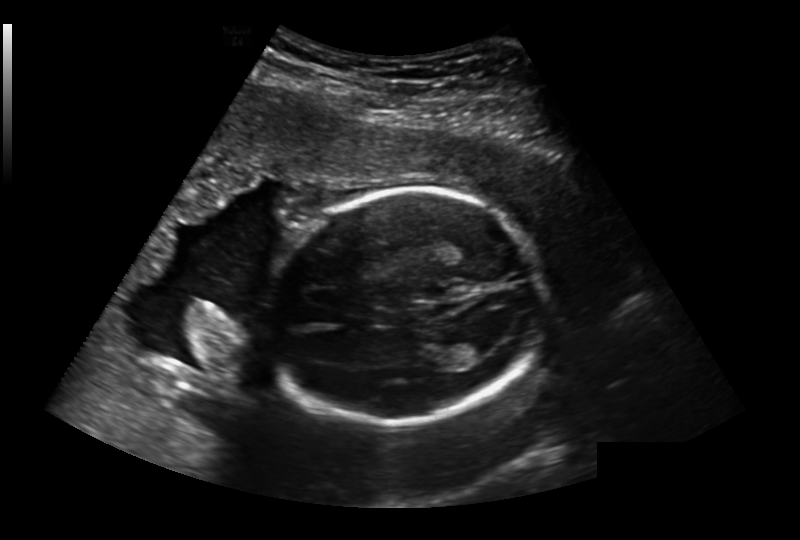
Fetal head ultrasound. Image width: 188.7 mm. Locate the lateral ventricle.

Lateral ventricle: [444,323,499,370]